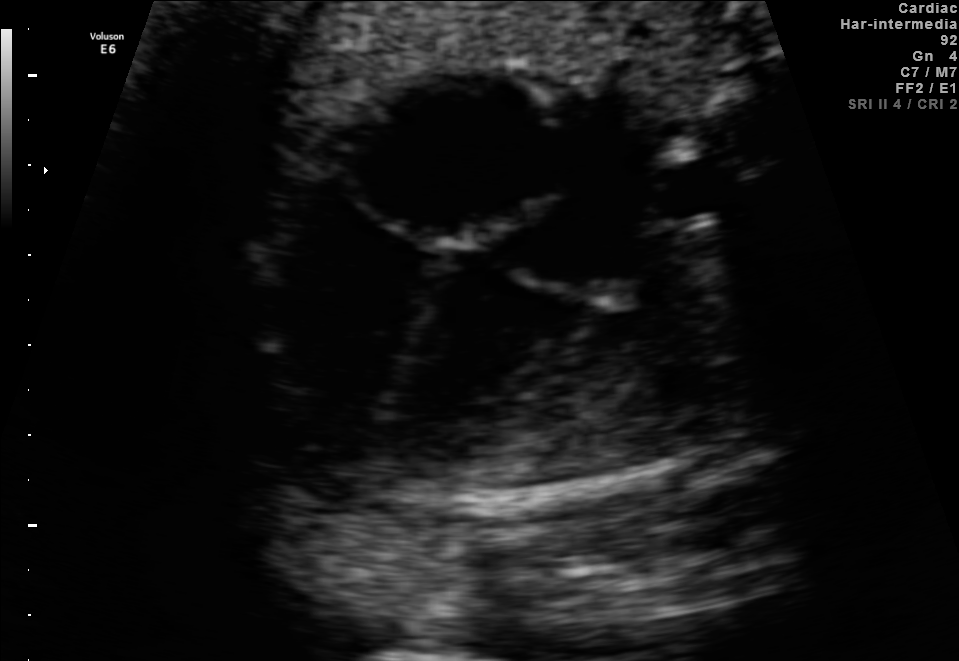
Which standard ultrasound plane is shown: fetal abdomen, fetal brain, fetal femur, fetal thorax, maternal cervix, or other? If it's fetal brain and one of the three standard brain planes (trans-thalamic, trans-cerebellum, trans-ventricular), name which.

Fetal thorax